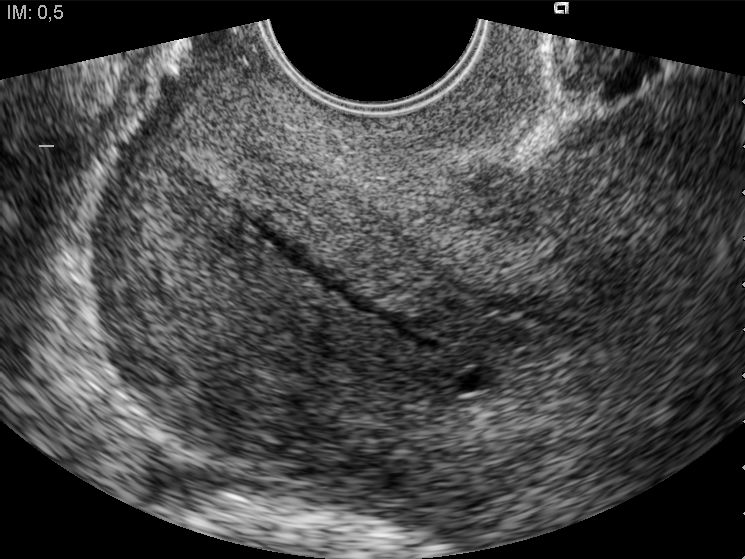
Classify this ultrasound image as one of these — fetal abdomen, fetal brain, fetal femur, fetal thorax, maternal cervix, or other. If it's fetal brain and one of the three standard brain planes (trans-thalamic, trans-cerebellum, trans-ventricular), name which.

Maternal cervix